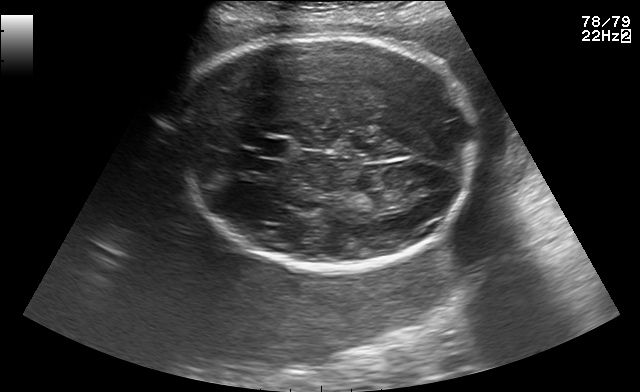
Identify the standard plane in this ultrasound image: fetal abdomen, fetal brain, fetal femur, fetal thorax, maternal cervix, or other. If it's fetal brain and one of the three standard brain planes (trans-thalamic, trans-cerebellum, trans-ventricular), name which.

Fetal brain (trans-thalamic plane)